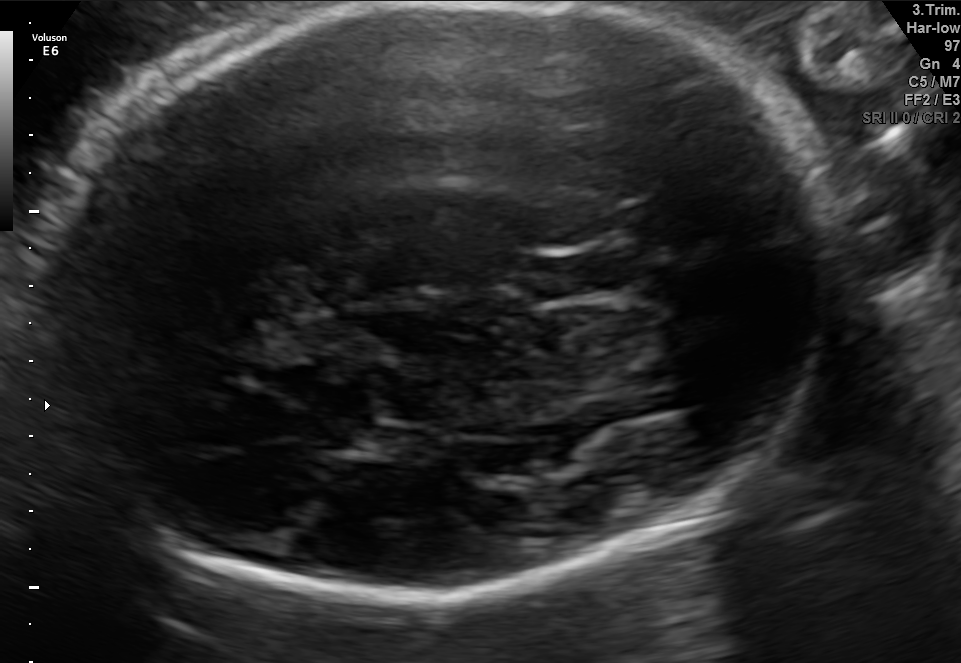
In this fetal brain, trans-thalamic plane, give bounding boxes for the head outline, cavum septum pellucidum (CSP), and lateral ventricle (LV), where visible.

Head: [37,3,840,596]
CSP: [527,249,619,304]
Lateral ventricle: [310,409,390,459]